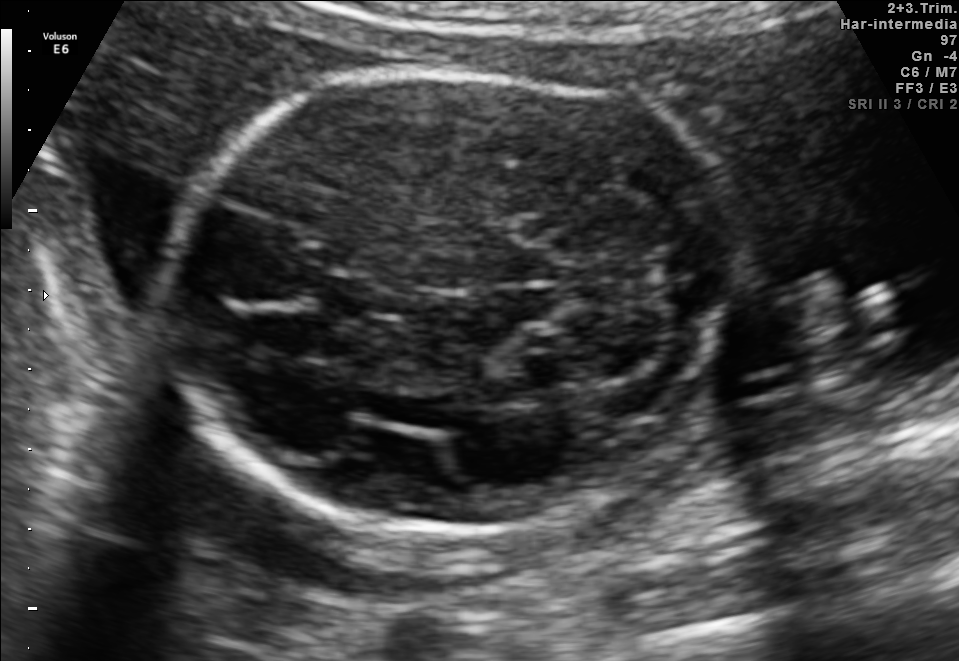
Fetal brain, trans-cerebellum plane. Locate the fetal head.

Head: [164,62,741,529]